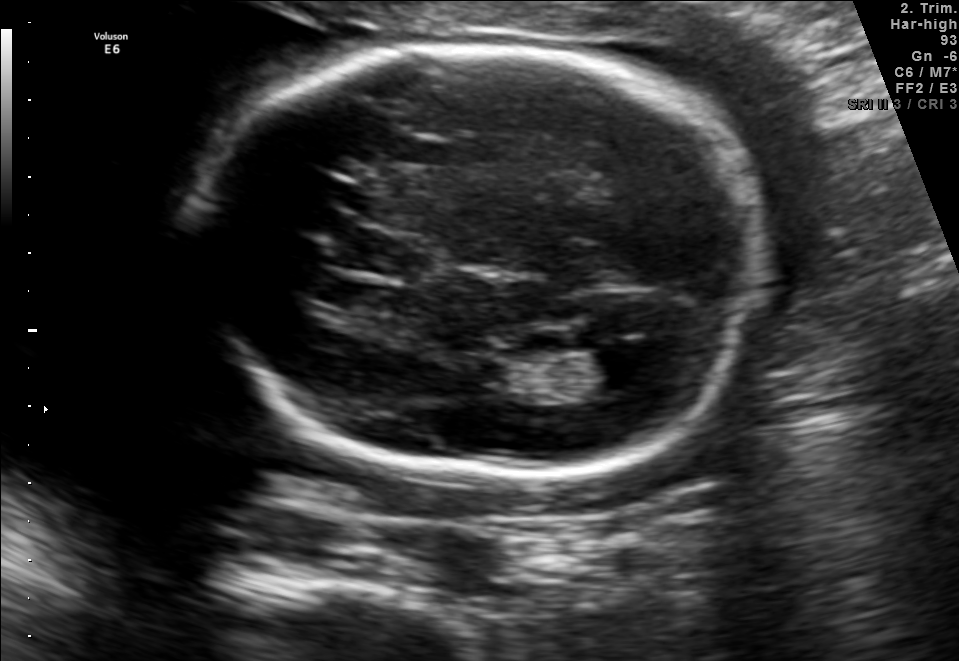
In this fetal brain, trans-ventricular plane, give the bounding box of the fetal head.

[184,34,781,487]